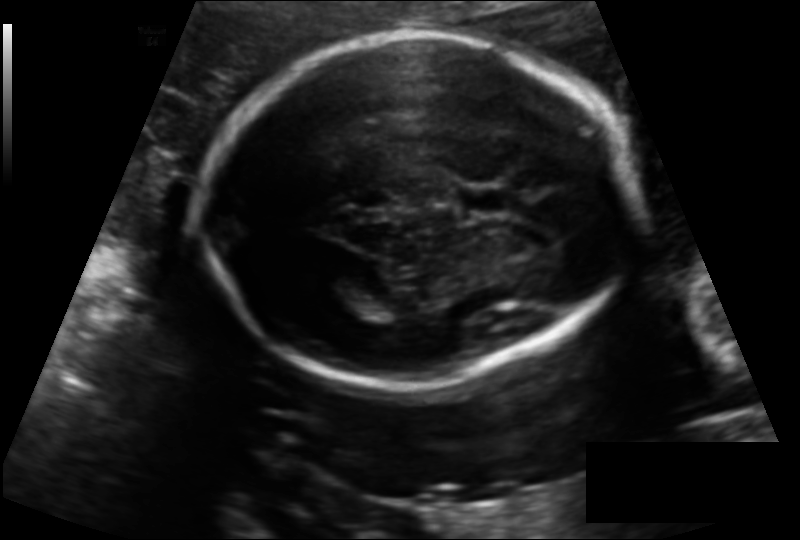
Fetal head ultrasound. Image width: 111.5 mm. Locate the fetal head and, if visible, the cavum septum pellucidum (CSP) and lateral ventricle (LV). Give bounding boxes as [x1,y1,x2,y2].

Head: [198,33,631,386]
CSP: [456,183,514,218]